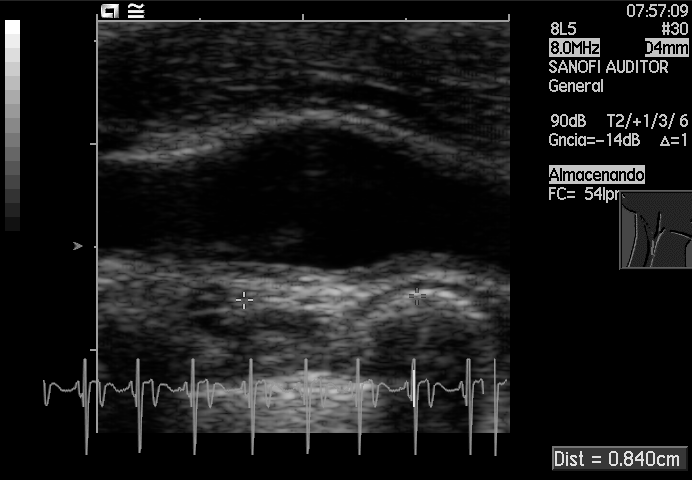
This is a 2D ultrasound frame. Does it show fetal abdomen, fetal brain, fetal femur, fetal thorax, maternal cervix, or other? If it's fetal brain and one of the three standard brain planes (trans-thalamic, trans-cerebellum, trans-ventricular), name which.

Other